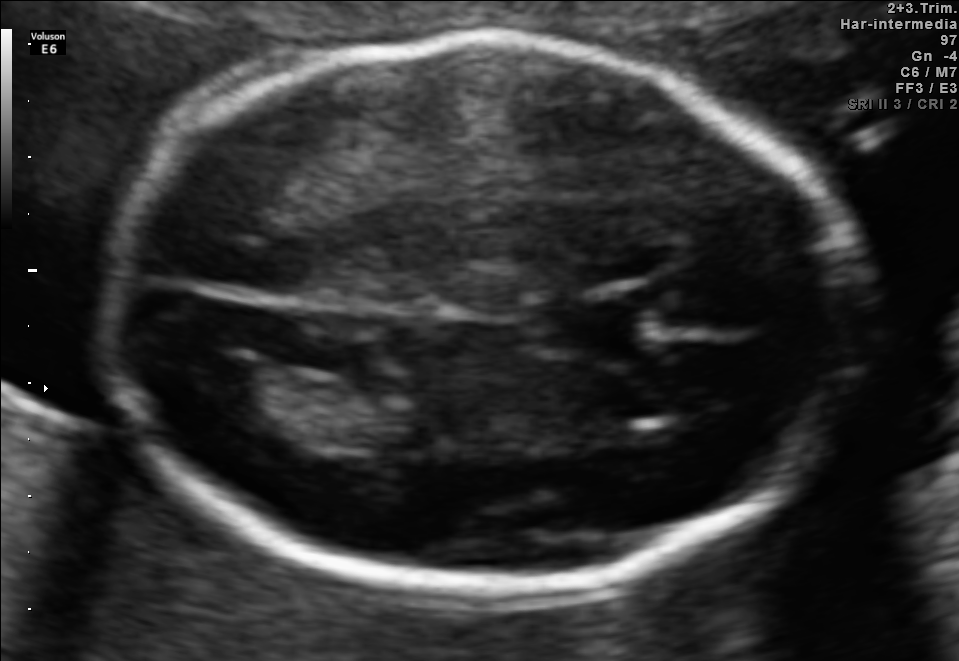
Fetal brain, trans-ventricular plane. Locate the fetal head and, if visible, the cavum septum pellucidum (CSP) and lateral ventricle (LV). Give bounding boxes as [x1,y1,x2,y2].

Head: [96,30,869,593]
CSP: [523,298,649,351]